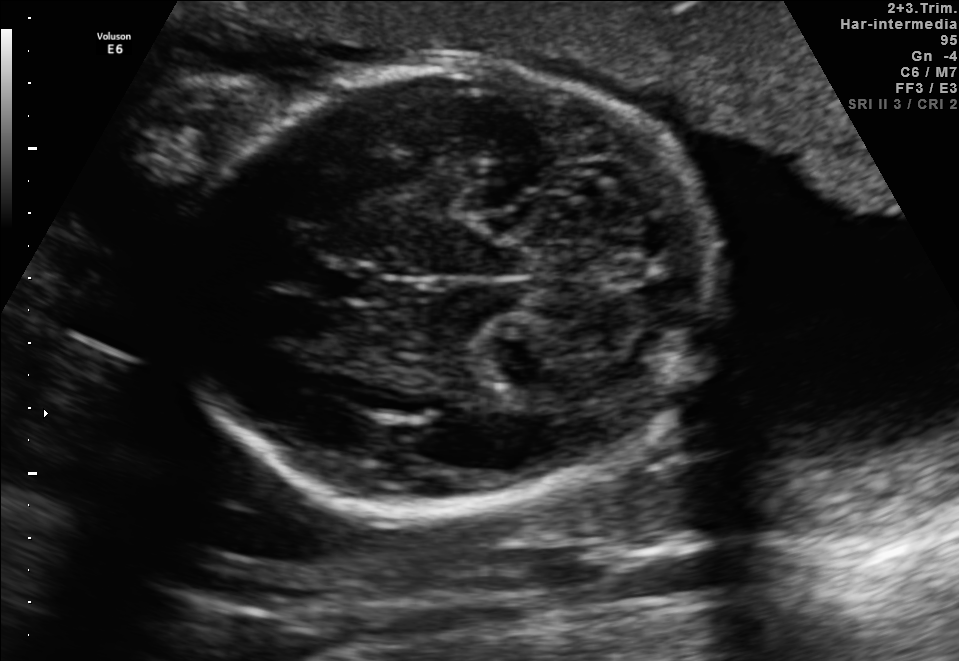
Fetal brain, trans-cerebellum plane. Locate the fetal head and, if visible, the cavum septum pellucidum (CSP) and lateral ventricle (LV). Give bounding boxes as [x1,y1,x2,y2].

Head: [176,67,721,508]
CSP: [319,262,382,305]